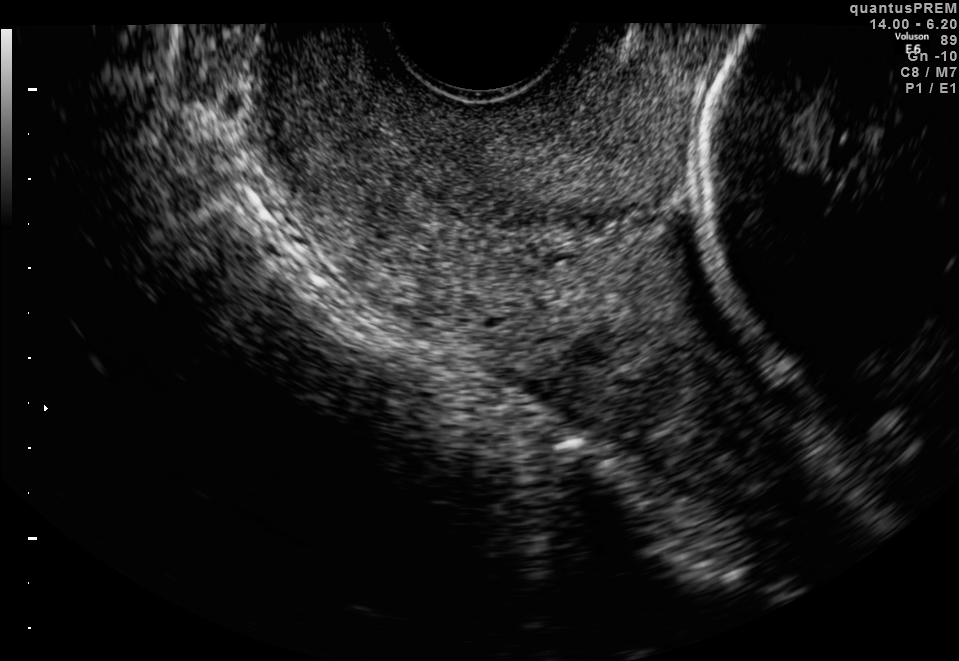
This is a 2D ultrasound frame. Does it show fetal abdomen, fetal brain, fetal femur, fetal thorax, maternal cervix, or other? If it's fetal brain and one of the three standard brain planes (trans-thalamic, trans-cerebellum, trans-ventricular), name which.

Maternal cervix